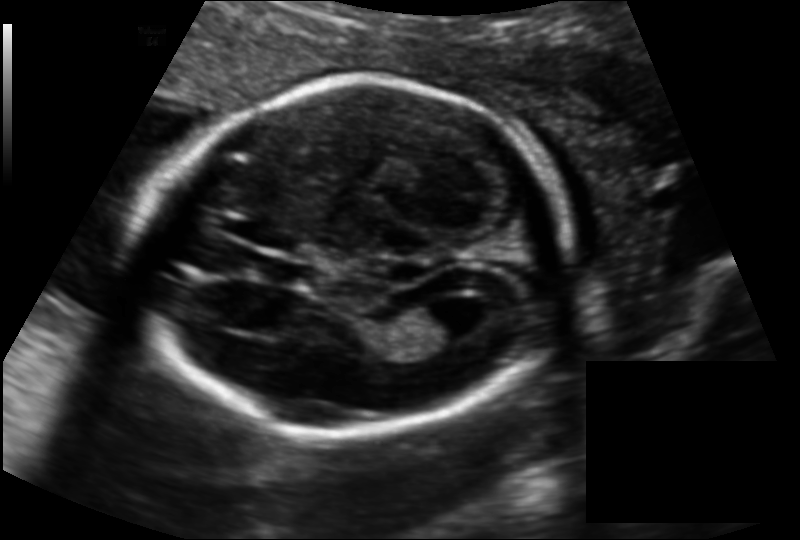
Fetal head ultrasound. Image width: 107.9 mm. Where is the fetal head?

Head bounding box: [138,80,569,434]